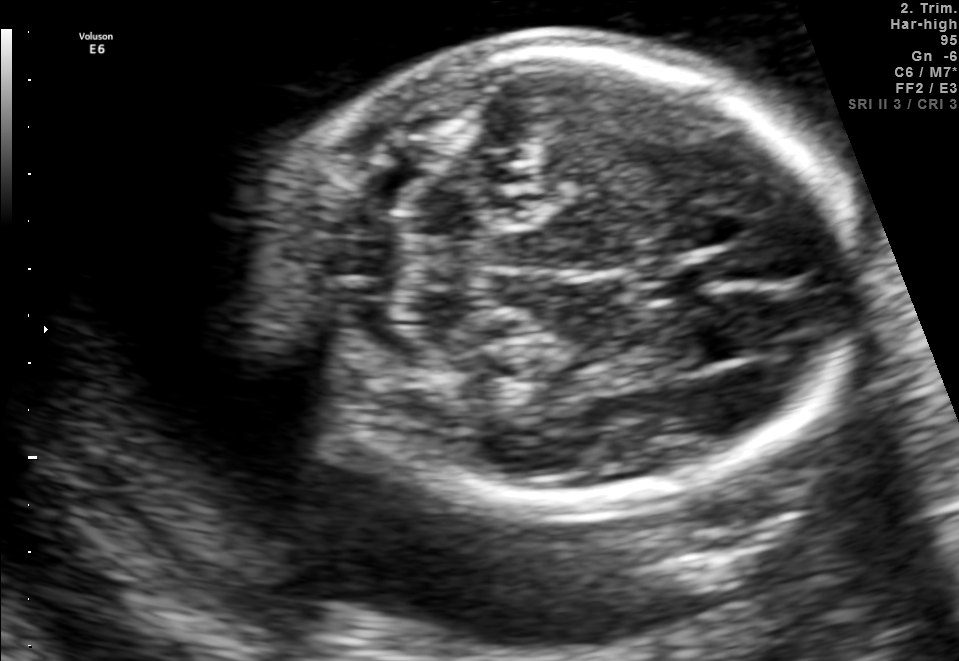
Fetal brain, trans-cerebellum plane. Give [x1,y1,x2,y2] bounding boxes for each visible structure among: fetal head, CSP, LV.

Head: [253,43,862,498]
CSP: [636,247,723,306]